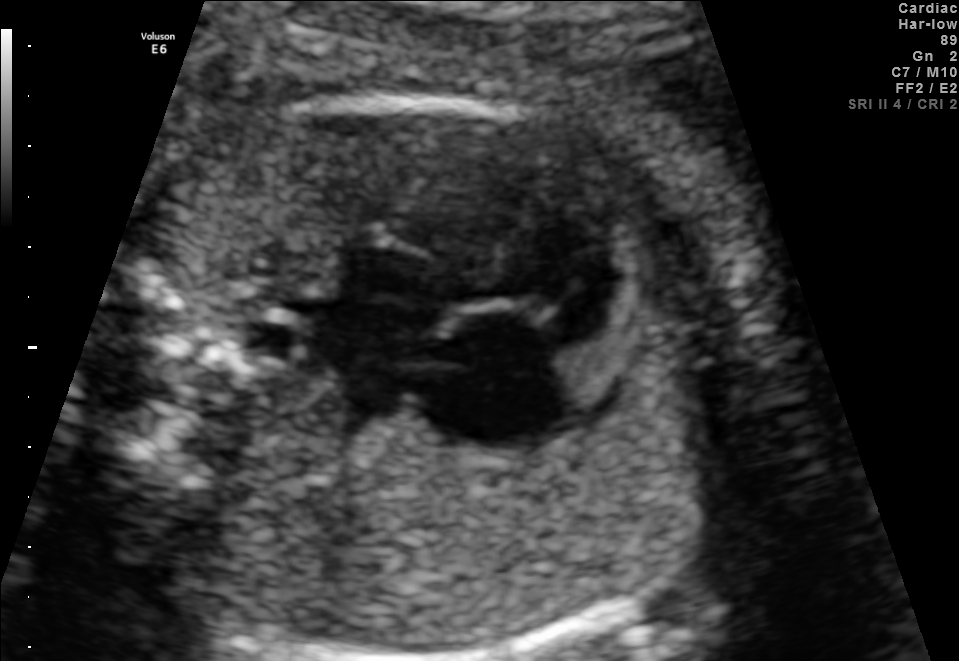
Identify the standard plane in this ultrasound image: fetal abdomen, fetal brain, fetal femur, fetal thorax, maternal cervix, or other. If it's fetal brain and one of the three standard brain planes (trans-thalamic, trans-cerebellum, trans-ventricular), name which.

Fetal thorax